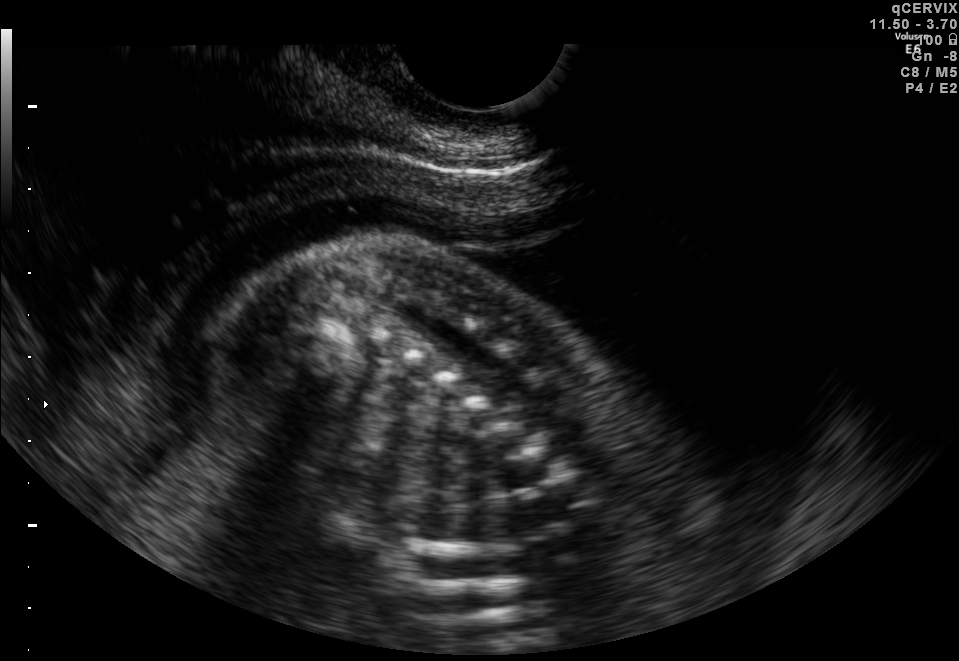
Classify this ultrasound image as one of these — fetal abdomen, fetal brain, fetal femur, fetal thorax, maternal cervix, or other. If it's fetal brain and one of the three standard brain planes (trans-thalamic, trans-cerebellum, trans-ventricular), name which.

Other